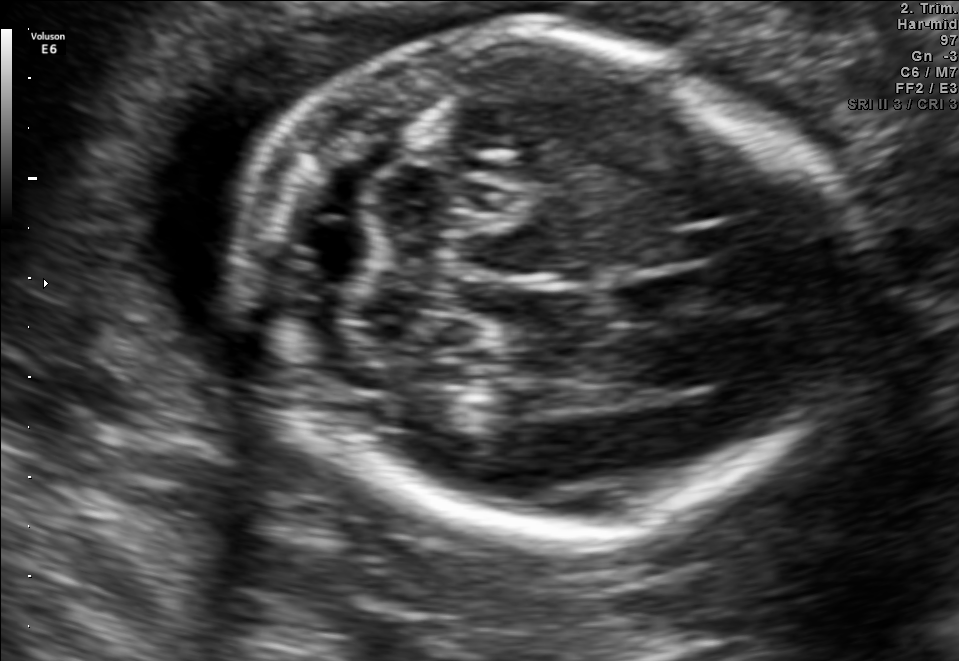
Fetal brain, trans-cerebellum plane. Give [x1,y1,x2,y2] bounding boxes for each visible structure among: fetal head, CSP, LV.

Head: [241,31,834,536]
CSP: [614,263,718,329]